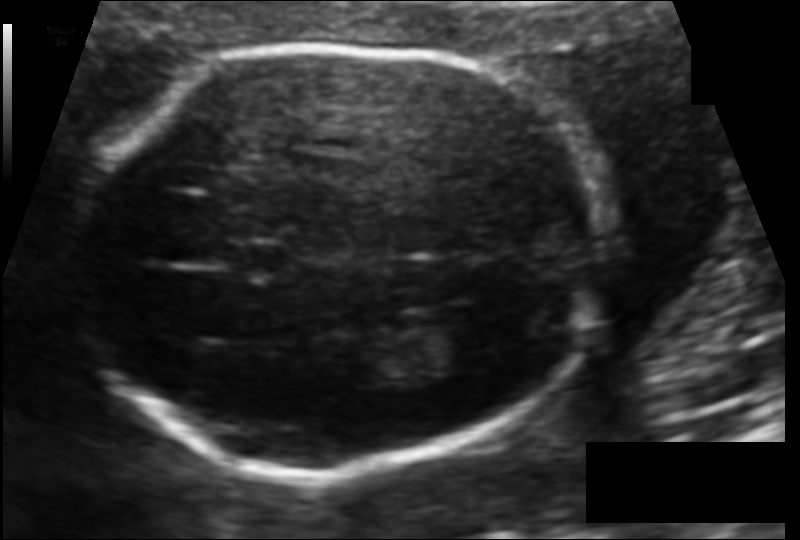
Fetal head ultrasound. Image width: 86.3 mm. Where is the fetal head?

Head bounding box: [72,47,606,472]